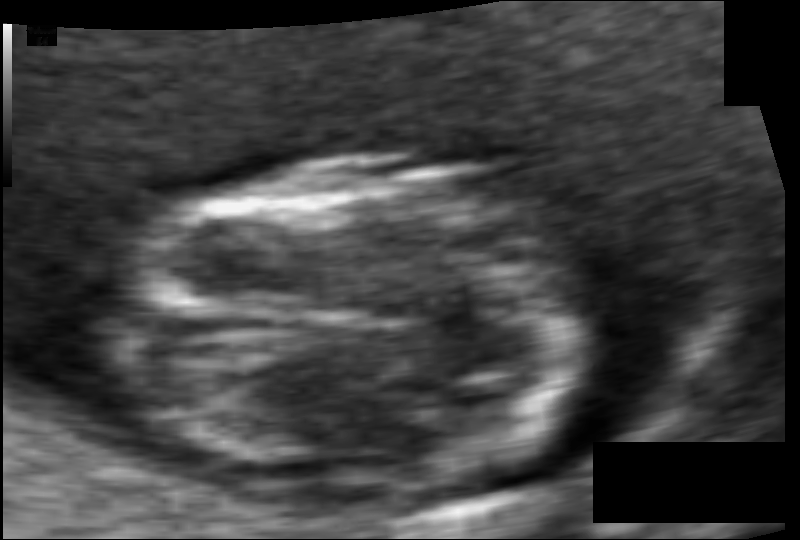
In this fetal head ultrasound, give the bounding box of the fetal head. Image width: 39.5 mm.

[112,164,601,495]